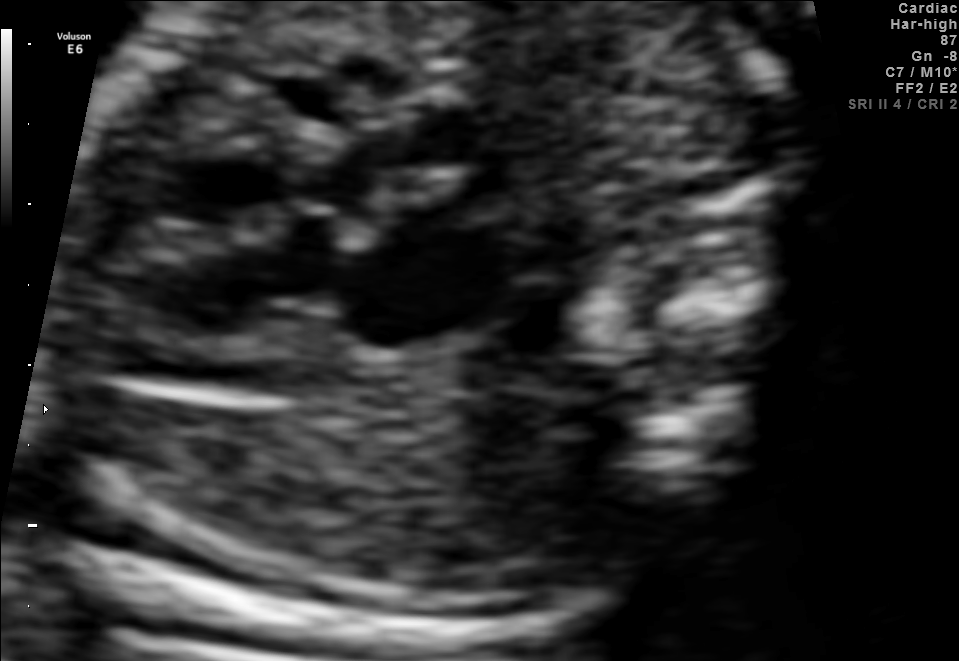
Which standard ultrasound plane is shown: fetal abdomen, fetal brain, fetal femur, fetal thorax, maternal cervix, or other? If it's fetal brain and one of the three standard brain planes (trans-thalamic, trans-cerebellum, trans-ventricular), name which.

Fetal thorax